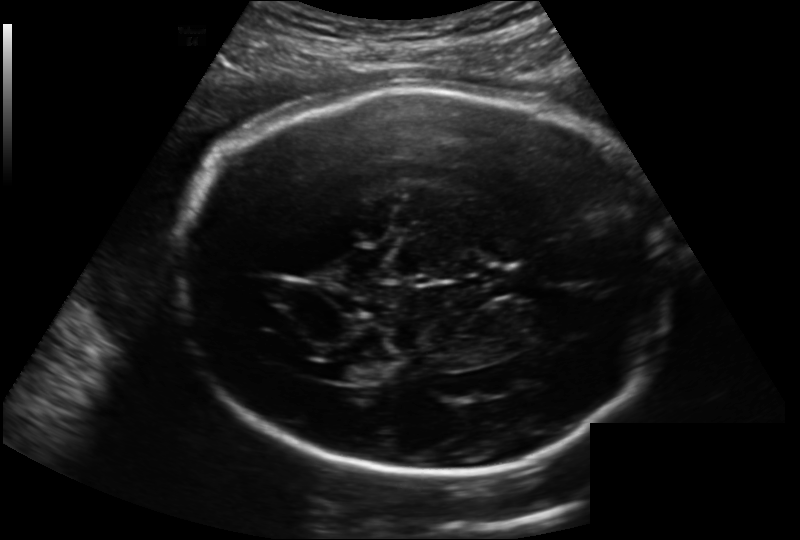
From this fetal ultrasound, estimate the head circumference (image width 161.8 mm).

Head circumference: 284.7 mm.